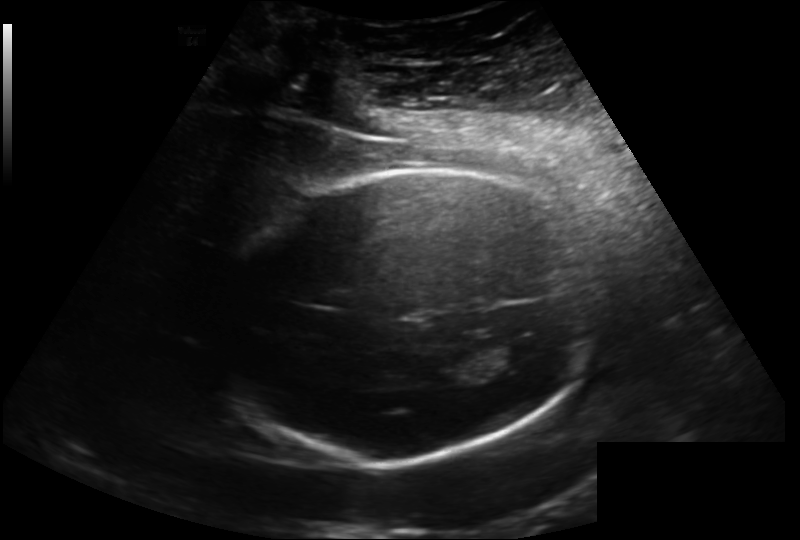
From this fetal ultrasound, estimate the head circumference (image width 161.6 mm).

Head circumference: 220.9 mm.